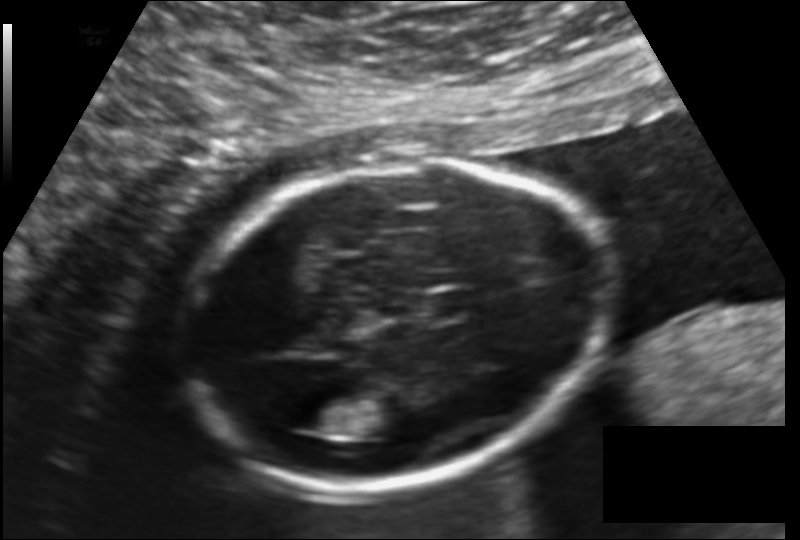
In this fetal head ultrasound, give the bounding box of the lateral ventricle. Image width: 112.0 mm.

[283,399,339,435]